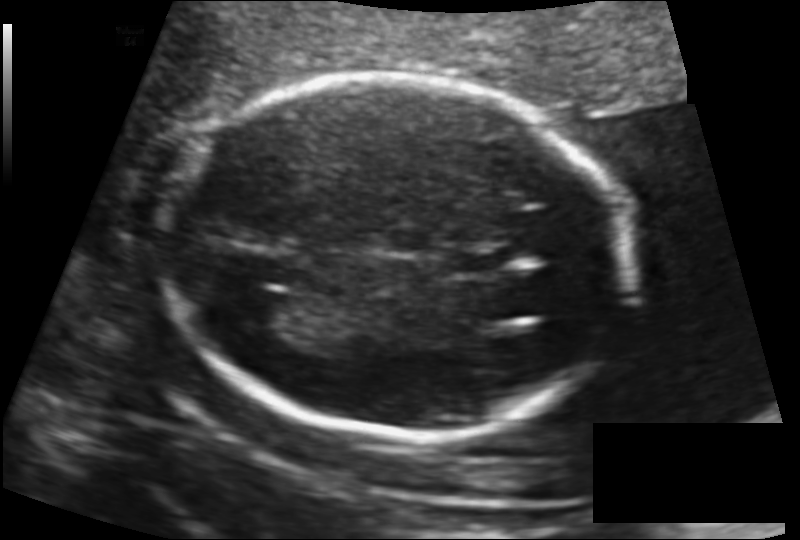
In this fetal head ultrasound, give the bounding box of the cavum septum pellucidum. Image width: 104.1 mm.

[439,247,515,276]